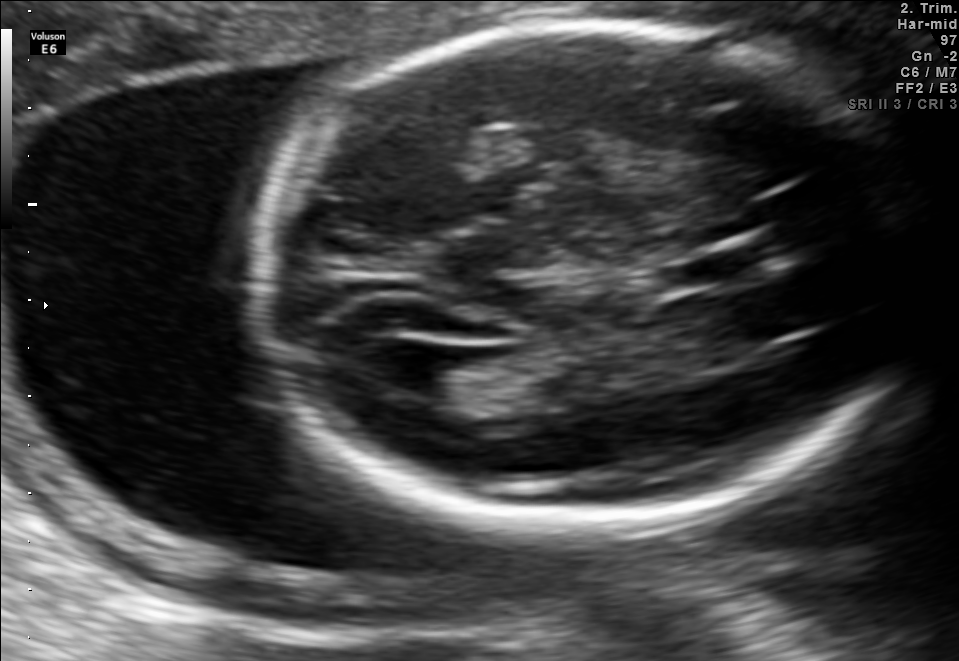
In this fetal brain, trans-ventricular plane, give the bounding box of the cavum septum pellucidum.

[661,244,752,298]